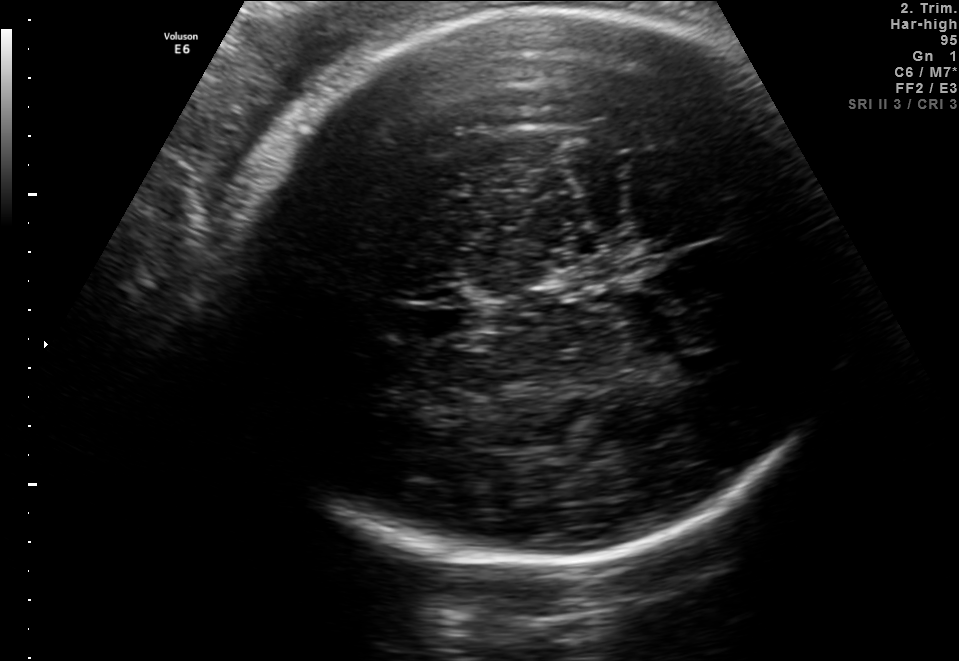
This is a 2D ultrasound frame. Does it show fetal abdomen, fetal brain, fetal femur, fetal thorax, maternal cervix, or other? If it's fetal brain and one of the three standard brain planes (trans-thalamic, trans-cerebellum, trans-ventricular), name which.

Fetal brain (trans-thalamic plane)